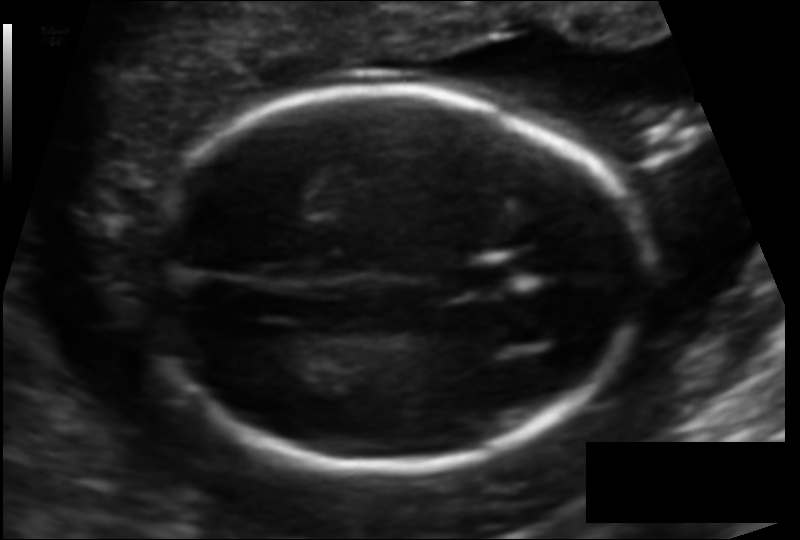
Fetal head ultrasound. Image width: 91.5 mm. Give [x1,y1,x2,y2] bounding boxes for each visible structure among: fetal head, CSP, LV.

Head: [152,88,645,470]
CSP: [443,256,512,300]